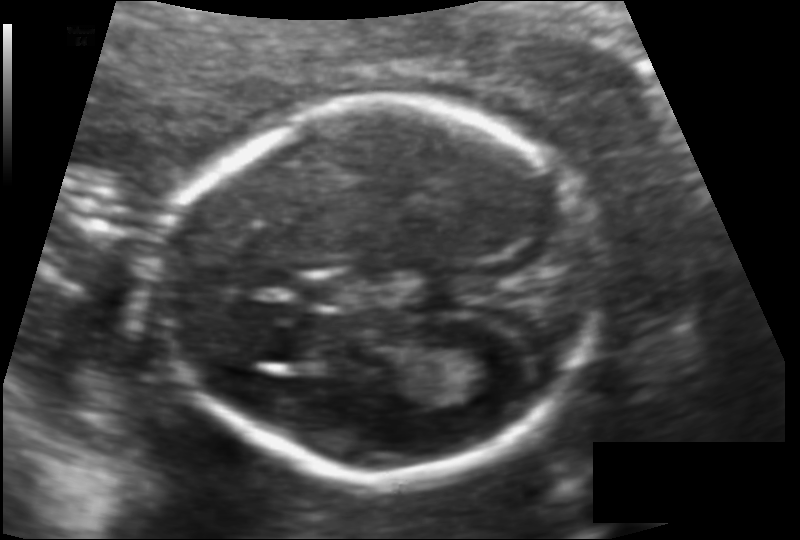
In this fetal head ultrasound, give the bounding box of the lateral ventricle. Image width: 90.5 mm.

[454,341,537,401]